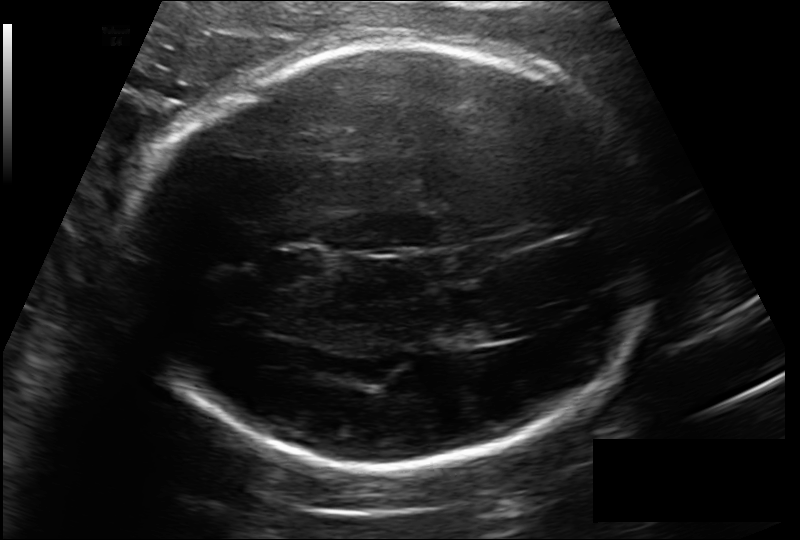
In this fetal head ultrasound, give the bounding box of the fetal head. Image width: 148.1 mm.

[137,46,658,466]